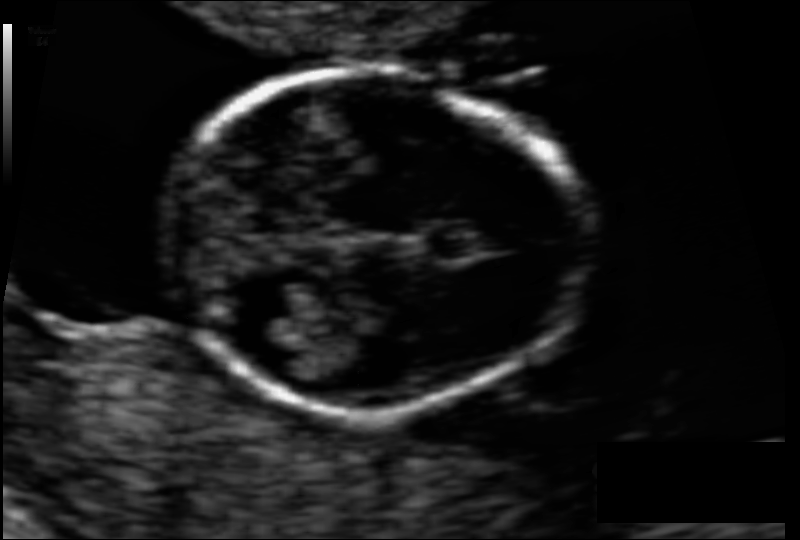
Fetal head ultrasound. Image width: 52.1 mm. Locate the cavum septum pellucidum.

CSP: [429,221,495,263]